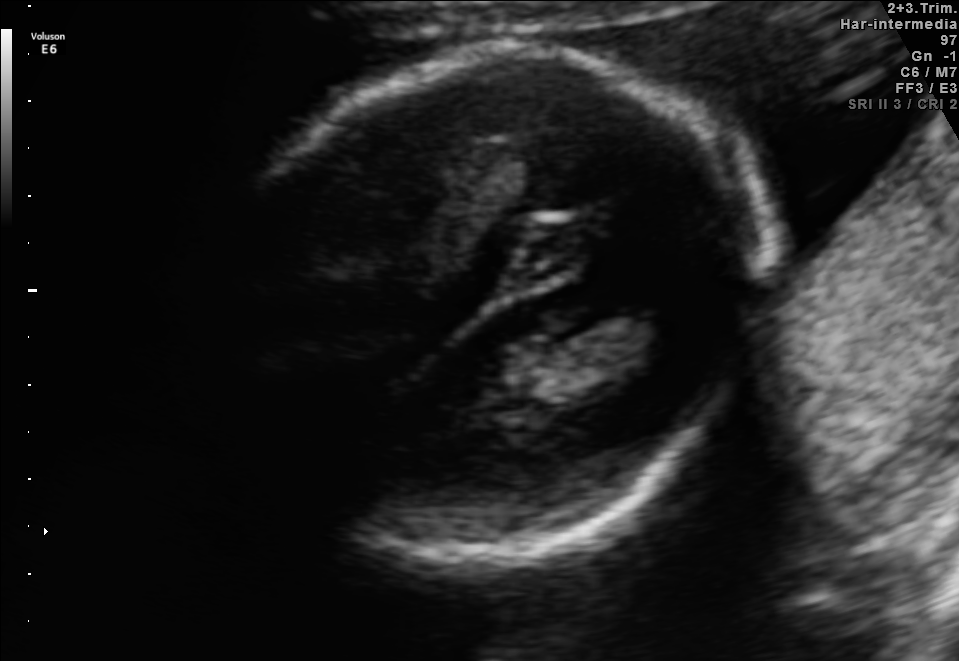
Which standard ultrasound plane is shown: fetal abdomen, fetal brain, fetal femur, fetal thorax, maternal cervix, or other? If it's fetal brain and one of the three standard brain planes (trans-thalamic, trans-cerebellum, trans-ventricular), name which.

Fetal brain